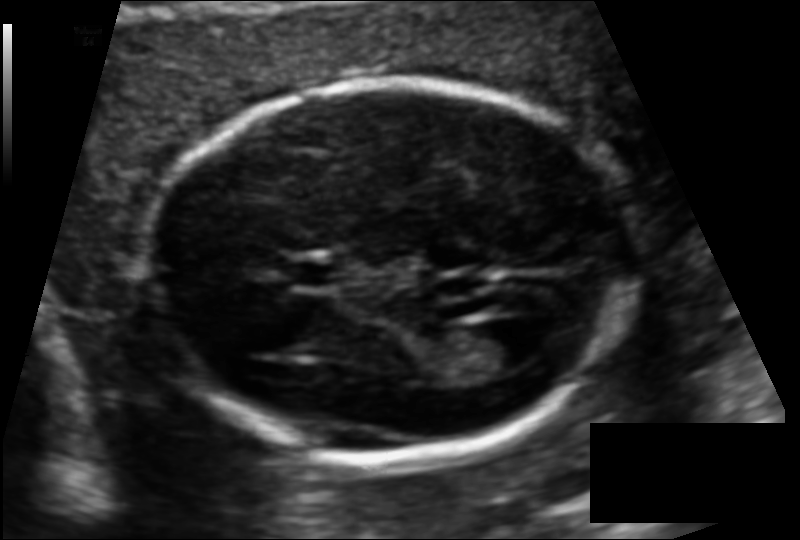
Fetal head ultrasound. Image width: 88.0 mm. Locate the fetal head and, if visible, the cavum septum pellucidum (CSP) and lateral ventricle (LV). Give bounding boxes as [x1,y1,x2,y2].

Head: [148,79,631,457]
CSP: [288,262,339,285]
Lateral ventricle: [462,311,551,378]